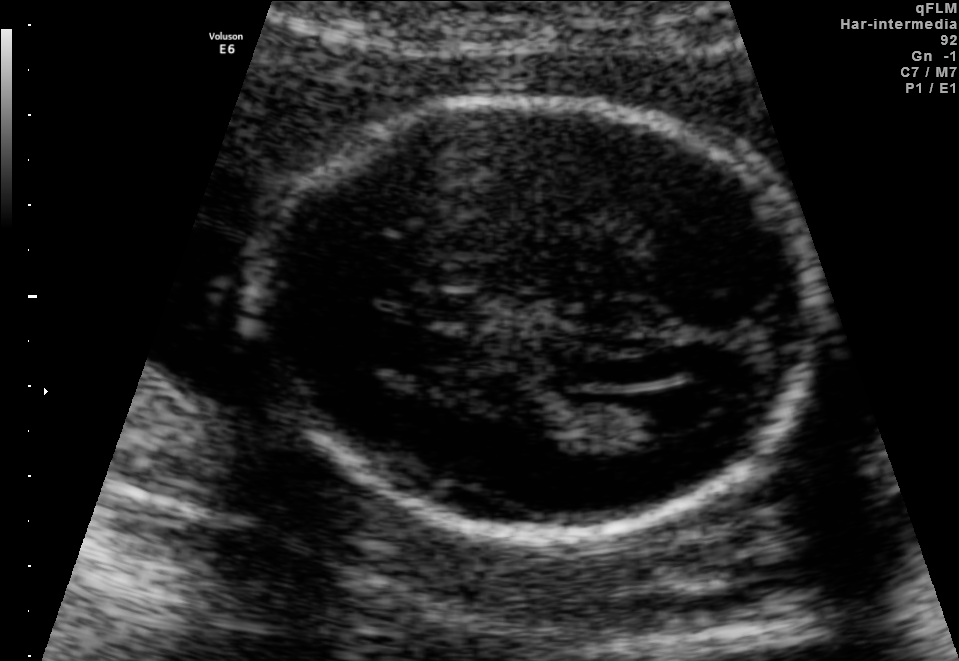
Fetal brain, trans-ventricular plane. Where is the lateral ventricle?

Lateral ventricle bounding box: [616,384,711,450]